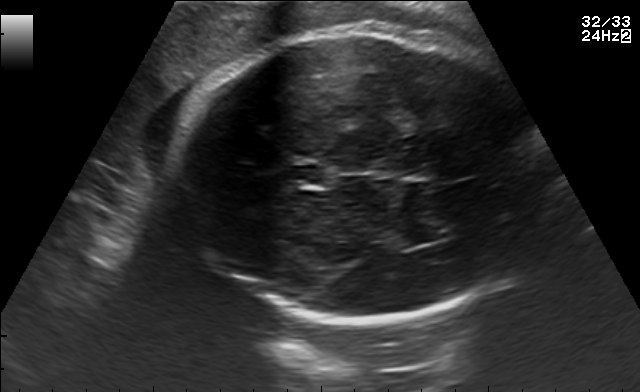
Fetal brain, trans-thalamic plane. Where is the fetal head?

Head bounding box: [168,29,545,320]